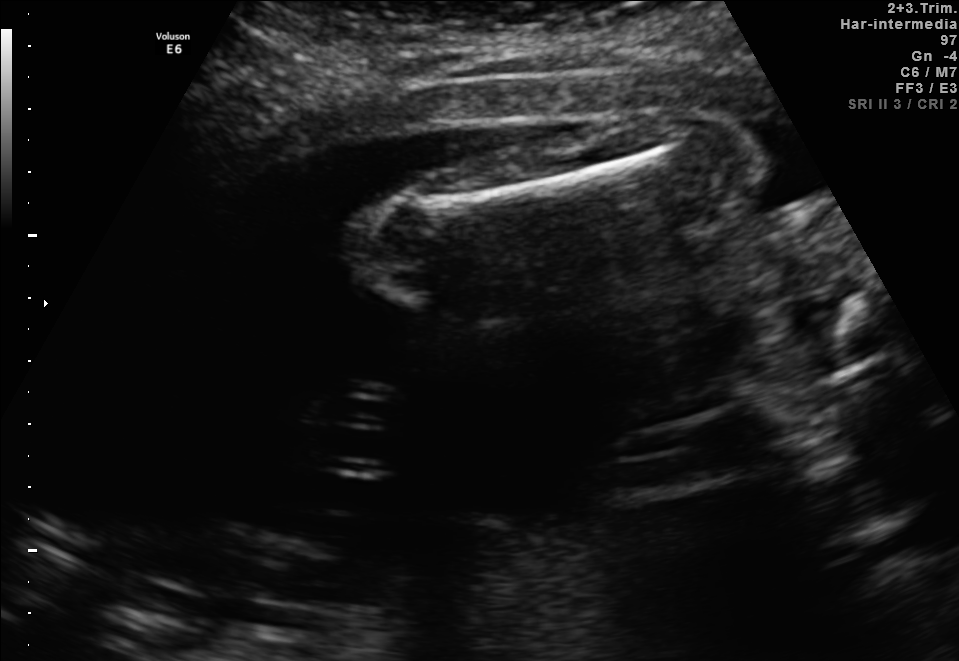
Which standard ultrasound plane is shown: fetal abdomen, fetal brain, fetal femur, fetal thorax, maternal cervix, or other? If it's fetal brain and one of the three standard brain planes (trans-thalamic, trans-cerebellum, trans-ventricular), name which.

Fetal femur